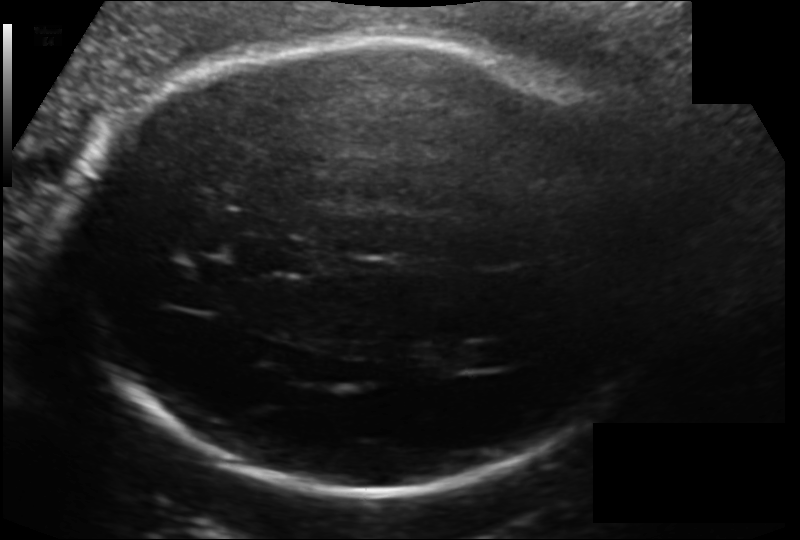
What is the fetal head circumference? Image width is 123.2 mm.

261.2 mm